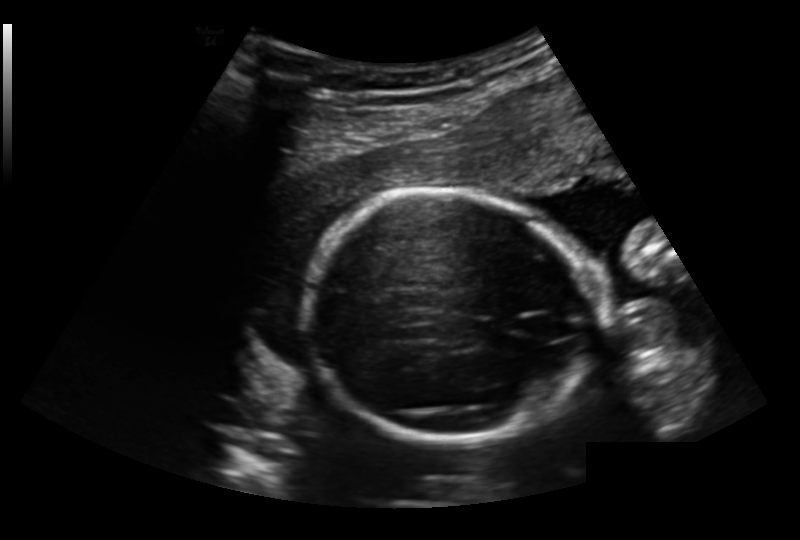
In this fetal head ultrasound, give the bounding box of the fetal head. Image width: 152.5 mm.

[304,190,592,444]